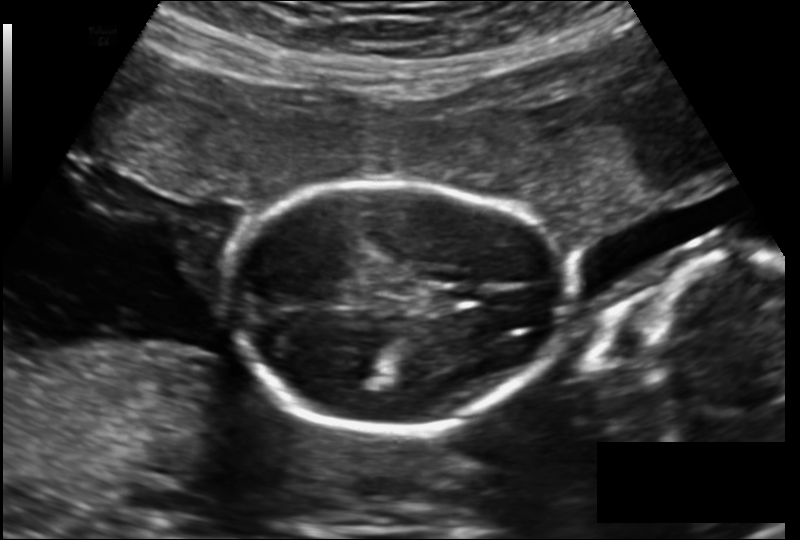
Fetal head ultrasound. Image width: 125.7 mm. Give [x1,y1,x2,y2] bounding boxes for each visible structure among: fetal head, CSP, LV.

Head: [229,182,567,430]